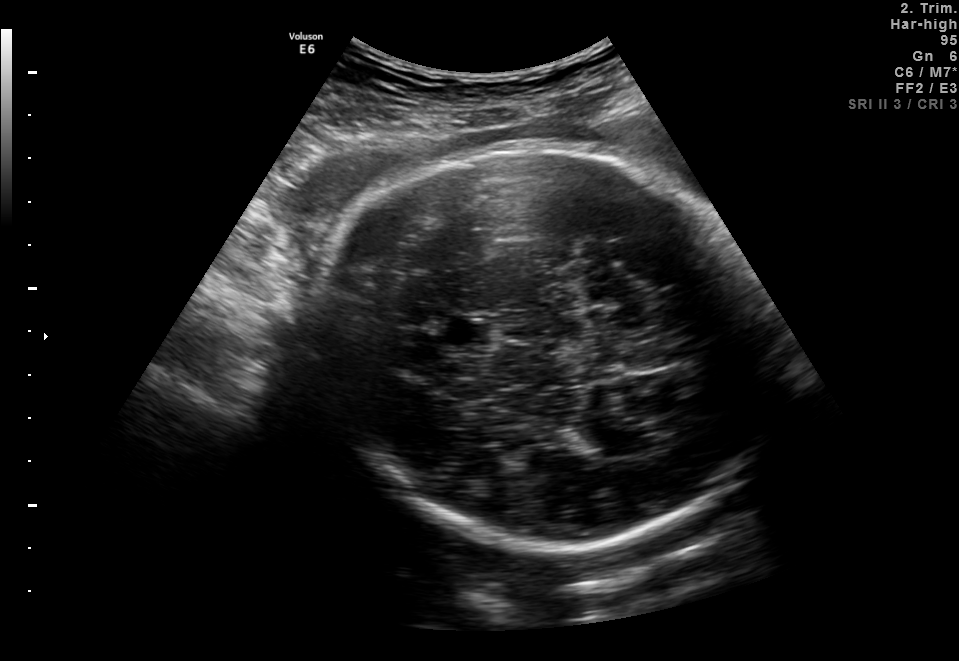
Fetal brain, trans-thalamic plane. Where is the cavum septum pellucidum?

CSP bounding box: [444,318,492,347]